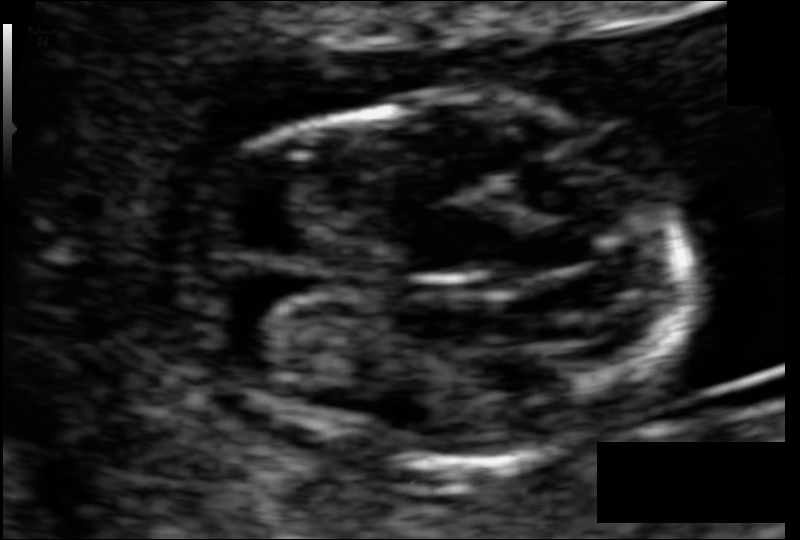
Fetal head ultrasound. Image width: 41.8 mm. Locate the fetal head.

Head: [180,100,697,463]